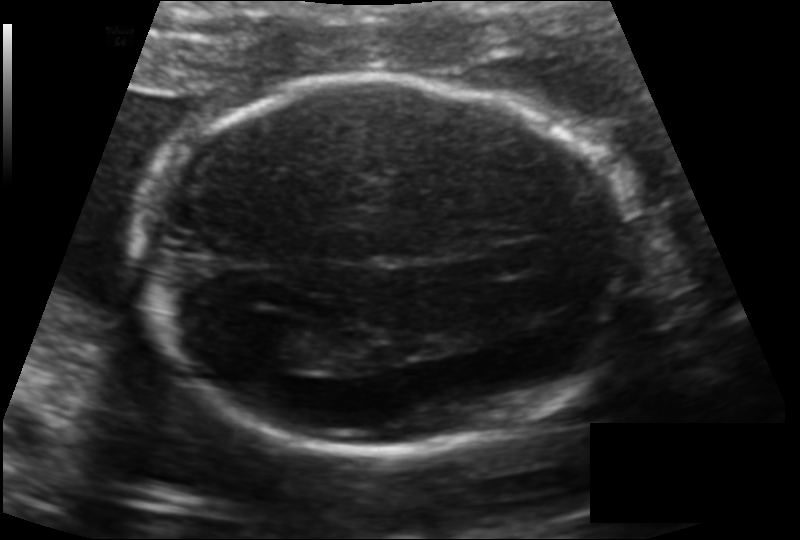
What is the fetal head circumference? Image width is 107.0 mm.

192.5 mm